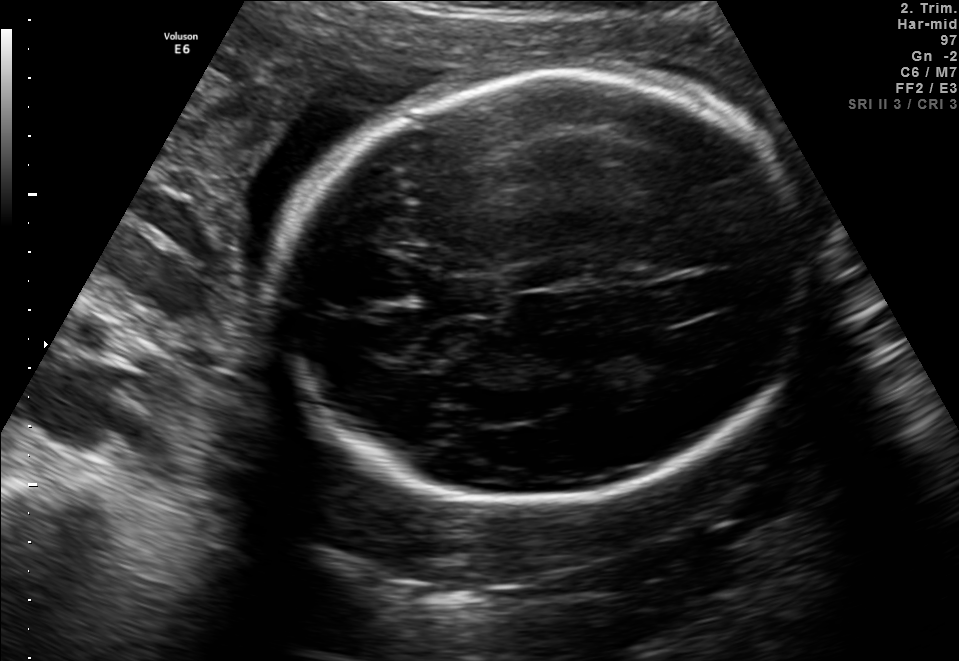
In this fetal brain, trans-ventricular plane, give the bounding box of the fetal head.

[263,66,822,517]